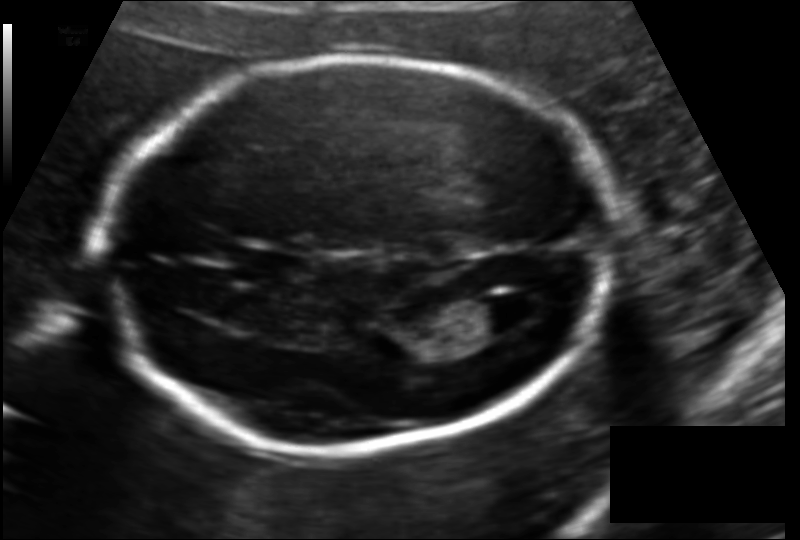
Fetal head ultrasound. Image width: 101.5 mm. Where is the fetal head?

Head bounding box: [103,59,609,450]